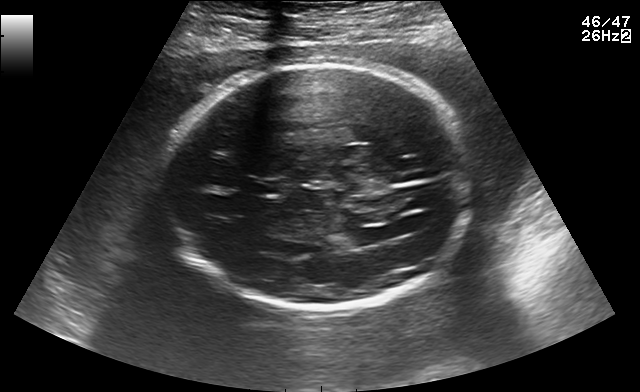
Fetal brain, trans-ventricular plane. Locate the cavum septum pellucidum.

CSP: [244,177,291,198]